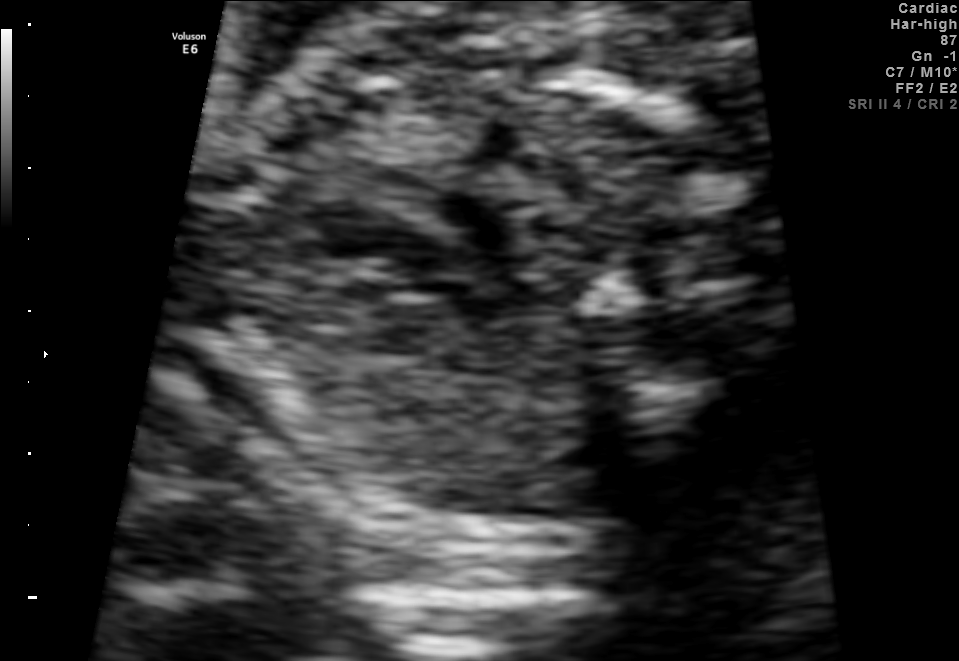
Classify this ultrasound image as one of these — fetal abdomen, fetal brain, fetal femur, fetal thorax, maternal cervix, or other. If it's fetal brain and one of the three standard brain planes (trans-thalamic, trans-cerebellum, trans-ventricular), name which.

Other